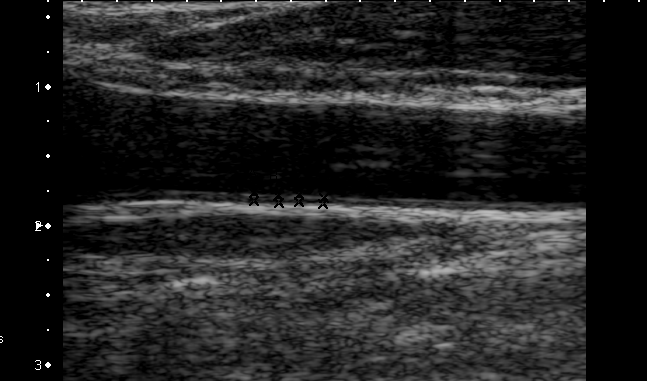
This is a 2D ultrasound frame. Does it show fetal abdomen, fetal brain, fetal femur, fetal thorax, maternal cervix, or other? If it's fetal brain and one of the three standard brain planes (trans-thalamic, trans-cerebellum, trans-ventricular), name which.

Other